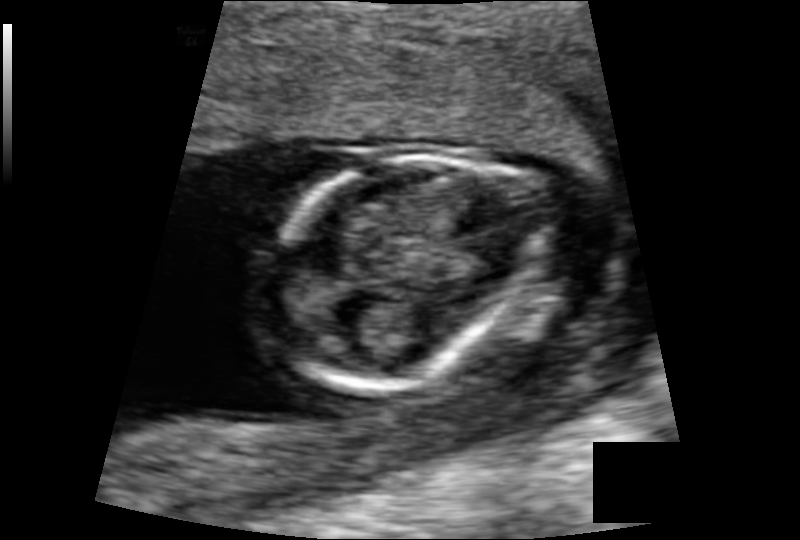
In this fetal head ultrasound, give bounding boxes for the head outline, cavum septum pellucidum (CSP), and lateral ventricle (LV), where visible. Image width: 82.7 mm.

Head: [267,156,533,390]